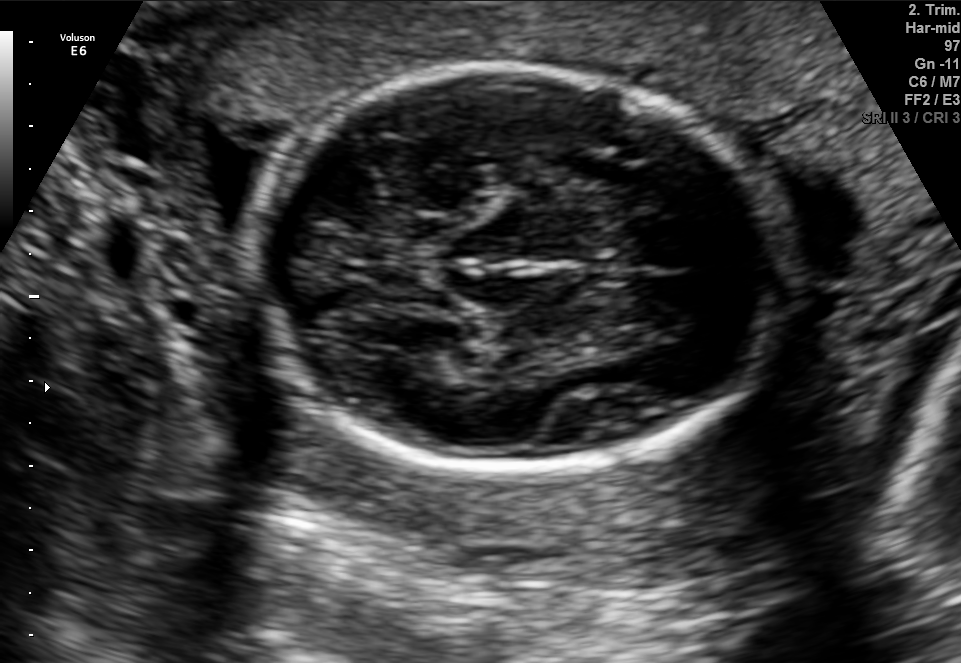
In this fetal brain, trans-thalamic plane, give bounding boxes for the head outline, cavum septum pellucidum (CSP), and lateral ventricle (LV), where visible.

Head: [259,69,791,469]